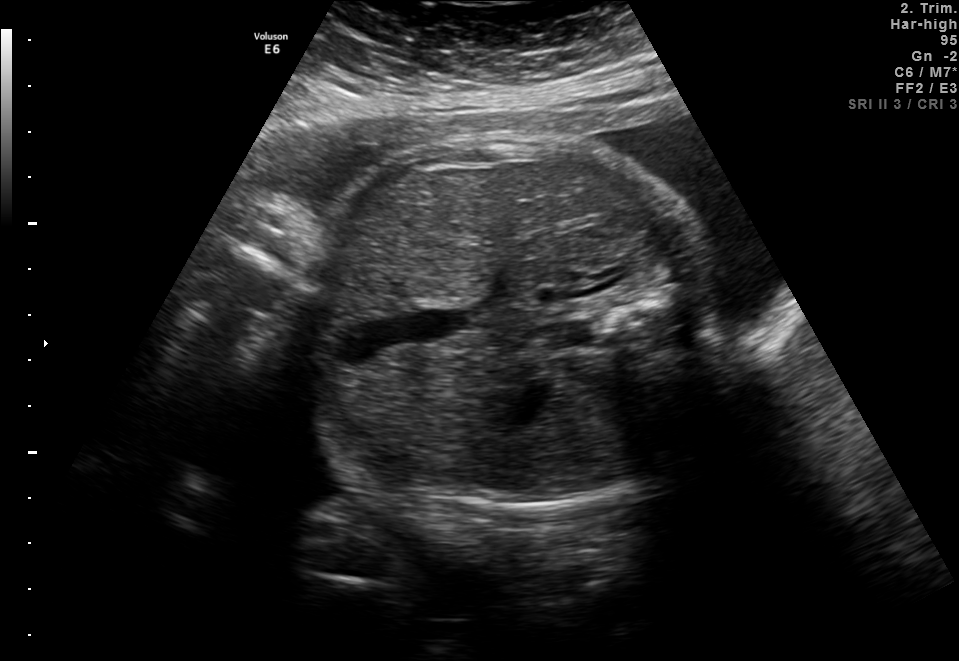
Identify the standard plane in this ultrasound image: fetal abdomen, fetal brain, fetal femur, fetal thorax, maternal cervix, or other. If it's fetal brain and one of the three standard brain planes (trans-thalamic, trans-cerebellum, trans-ventricular), name which.

Fetal abdomen